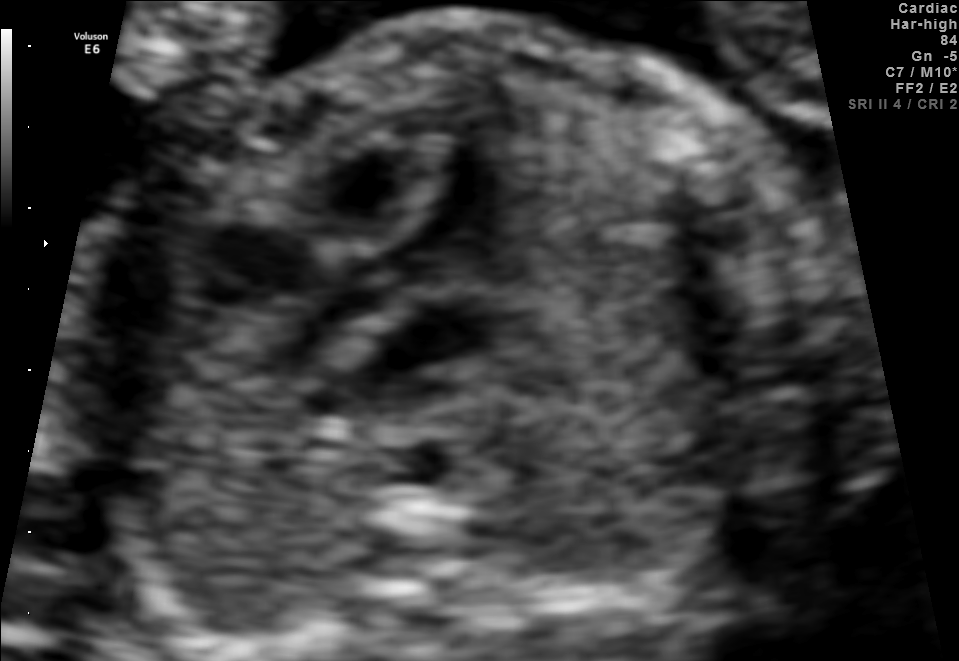
Classify this ultrasound image as one of these — fetal abdomen, fetal brain, fetal femur, fetal thorax, maternal cervix, or other. If it's fetal brain and one of the three standard brain planes (trans-thalamic, trans-cerebellum, trans-ventricular), name which.

Other